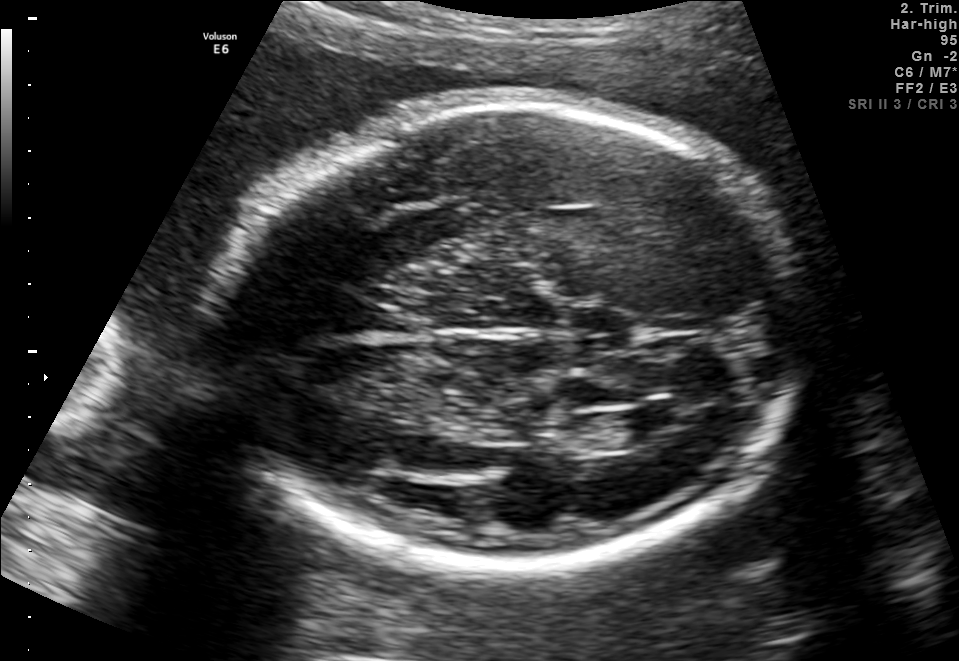
Fetal brain, trans-ventricular plane. Locate the lateral ventricle.

Lateral ventricle: [613,398,683,447]